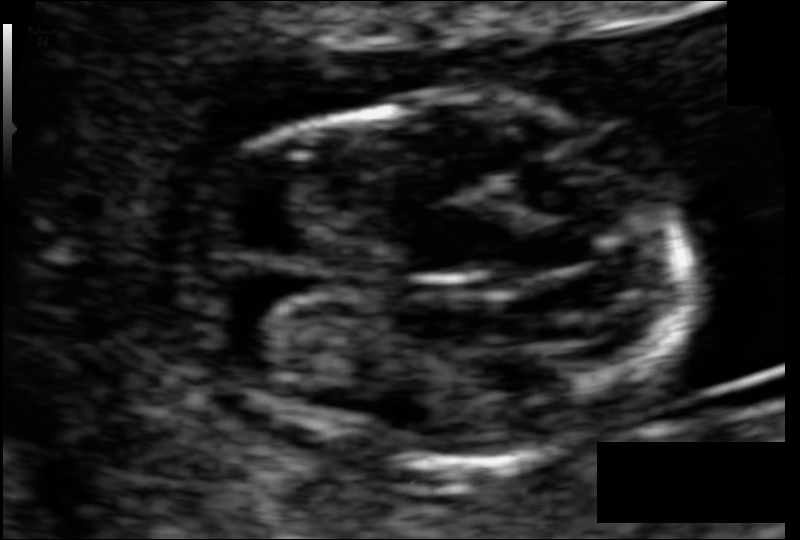
Estimate the fetal head circumference from this 2D ultrasound.

Head circumference: 74.6 mm (image width 41.8 mm).